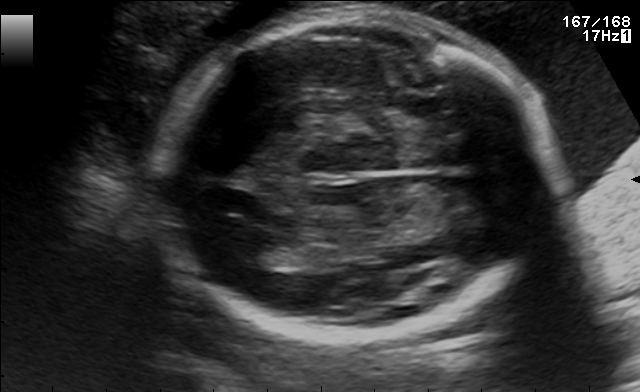
Fetal brain, trans-ventricular plane. Locate the fetal head and, if visible, the cavum septum pellucidum (CSP) and lateral ventricle (LV). Give bounding boxes as [x1,y1,x2,y2].

Head: [151,4,565,345]